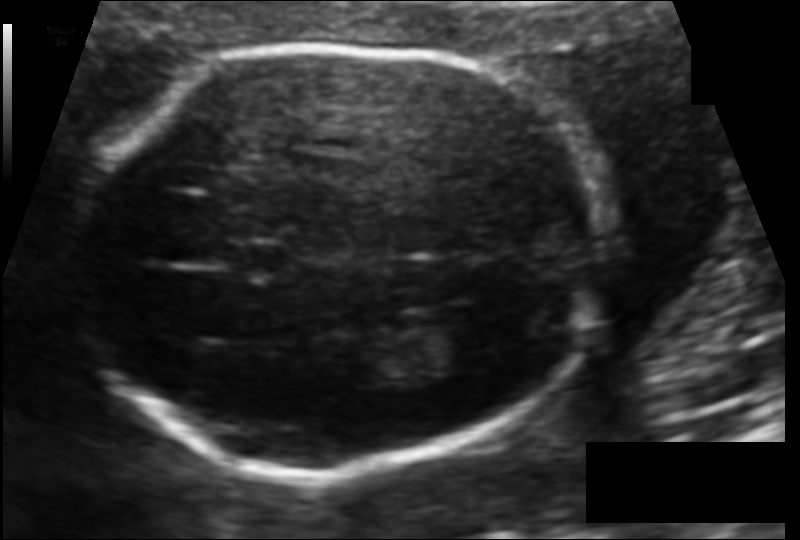
Fetal head ultrasound. Image width: 86.3 mm. Locate the fetal head and, if visible, the cavum septum pellucidum (CSP) and lateral ventricle (LV). Give bounding boxes as [x1,y1,x2,y2].

Head: [72,47,606,472]
CSP: [230,244,293,277]
Lateral ventricle: [436,312,523,373]